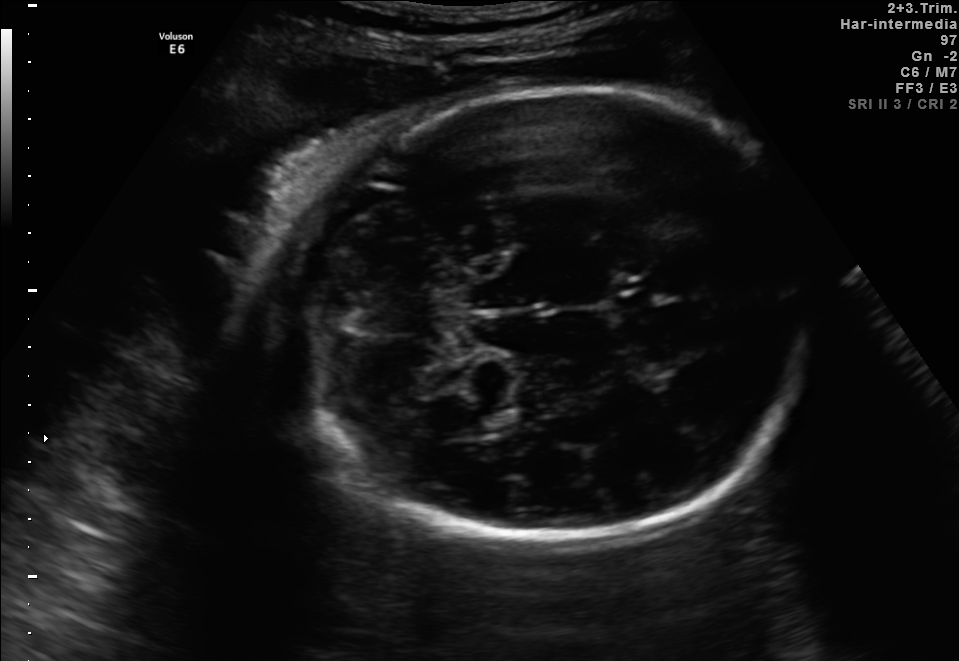
Fetal brain, trans-thalamic plane. Locate the lateral ventricle.

Lateral ventricle: [461,405,521,442]